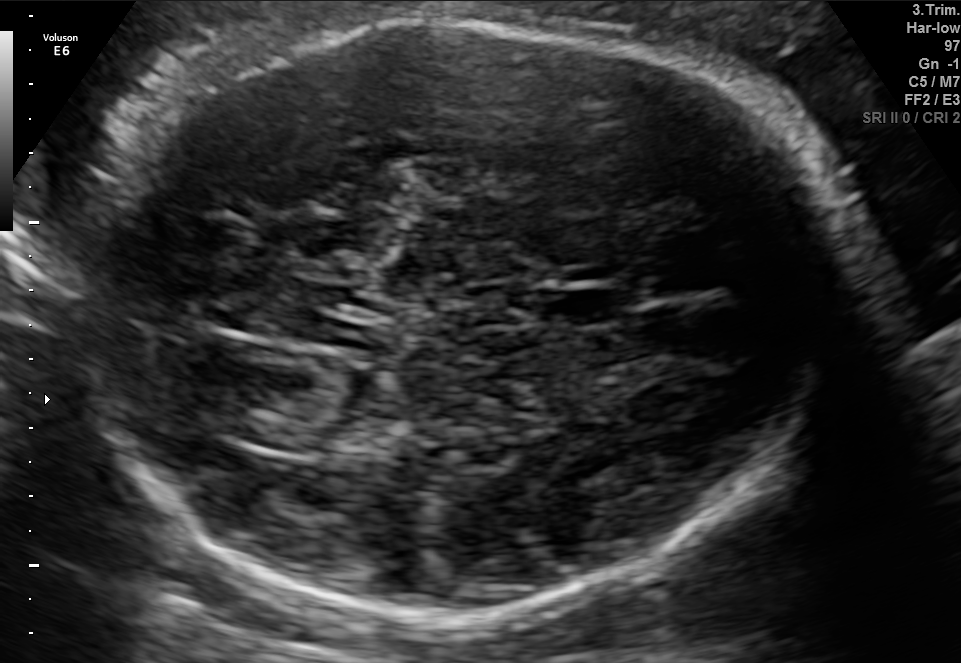
Fetal brain, trans-thalamic plane. Locate the fetal head.

Head: [82,16,835,619]